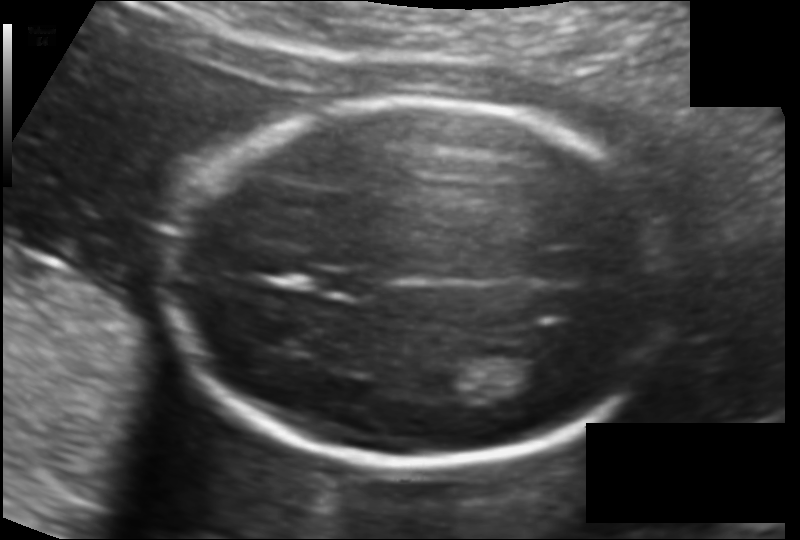
Fetal head ultrasound. Image width: 97.1 mm. Where is the lateral ventricle?

Lateral ventricle bounding box: [497,346,562,399]